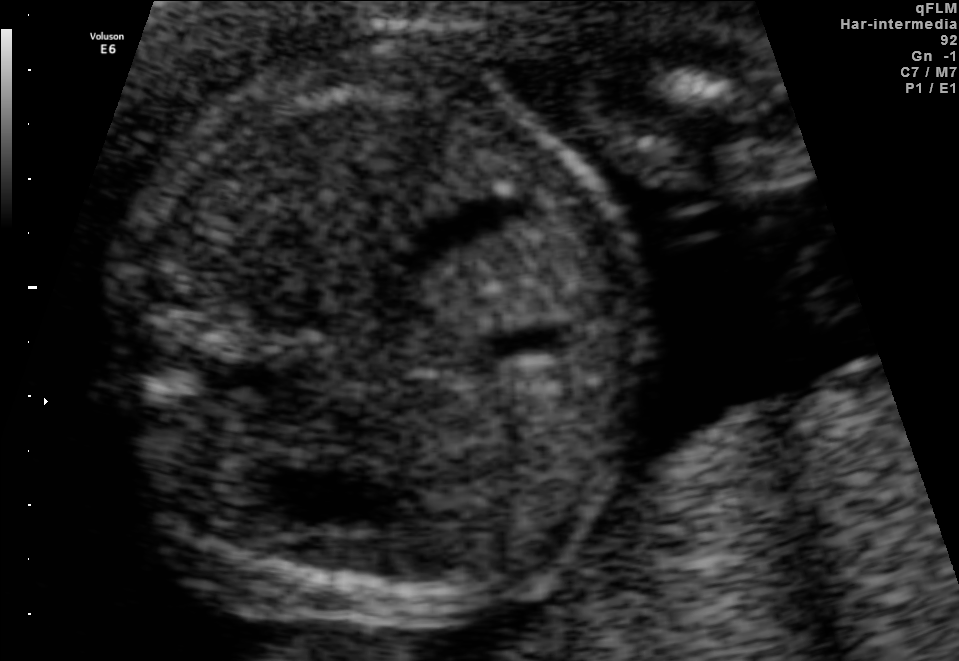
Classify this ultrasound image as one of these — fetal abdomen, fetal brain, fetal femur, fetal thorax, maternal cervix, or other. If it's fetal brain and one of the three standard brain planes (trans-thalamic, trans-cerebellum, trans-ventricular), name which.

Fetal abdomen